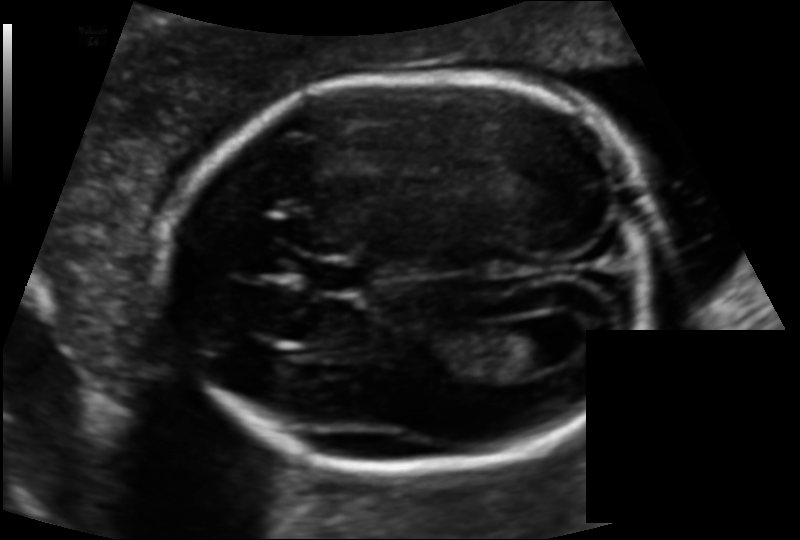
In this fetal head ultrasound, give the bounding box of the lateral ventricle. Image width: 95.5 mm.

[490,317,567,378]